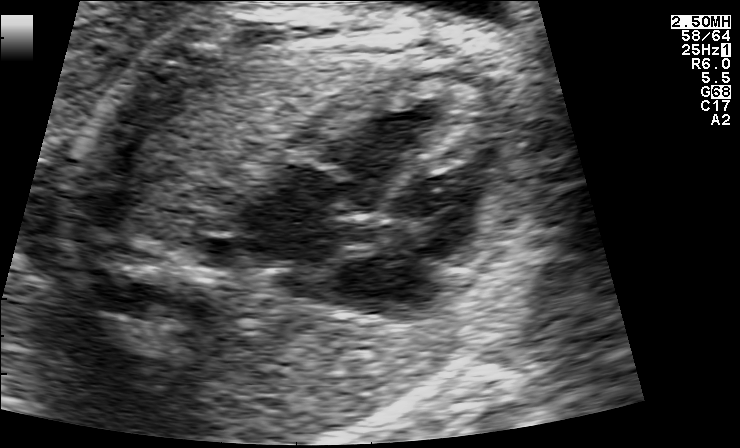
Which standard ultrasound plane is shown: fetal abdomen, fetal brain, fetal femur, fetal thorax, maternal cervix, or other? If it's fetal brain and one of the three standard brain planes (trans-thalamic, trans-cerebellum, trans-ventricular), name which.

Fetal thorax